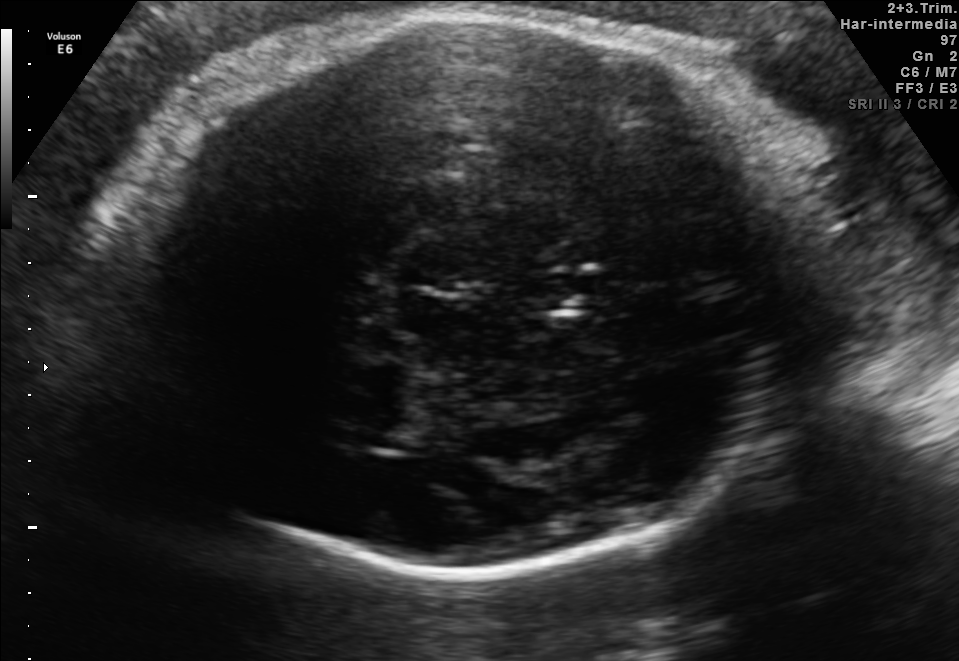
Which standard ultrasound plane is shown: fetal abdomen, fetal brain, fetal femur, fetal thorax, maternal cervix, or other? If it's fetal brain and one of the three standard brain planes (trans-thalamic, trans-cerebellum, trans-ventricular), name which.

Fetal brain (trans-thalamic plane)